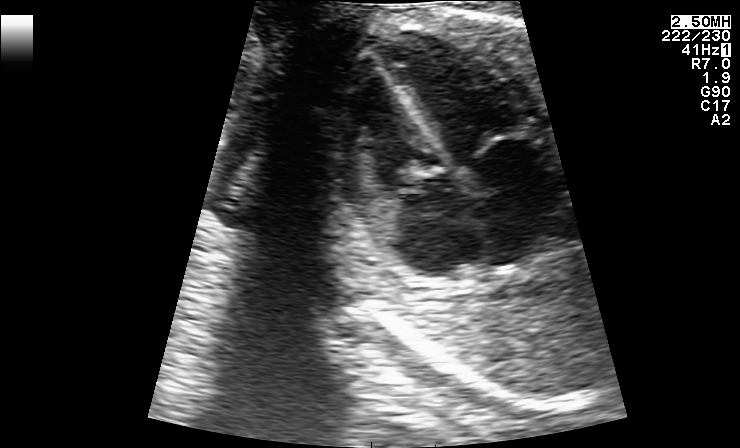
Identify the standard plane in this ultrasound image: fetal abdomen, fetal brain, fetal femur, fetal thorax, maternal cervix, or other. If it's fetal brain and one of the three standard brain planes (trans-thalamic, trans-cerebellum, trans-ventricular), name which.

Fetal thorax